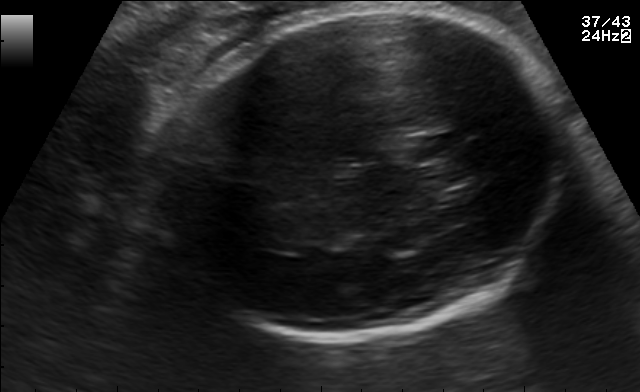
This is a 2D ultrasound frame. Does it show fetal abdomen, fetal brain, fetal femur, fetal thorax, maternal cervix, or other? If it's fetal brain and one of the three standard brain planes (trans-thalamic, trans-cerebellum, trans-ventricular), name which.

Fetal brain (trans-thalamic plane)